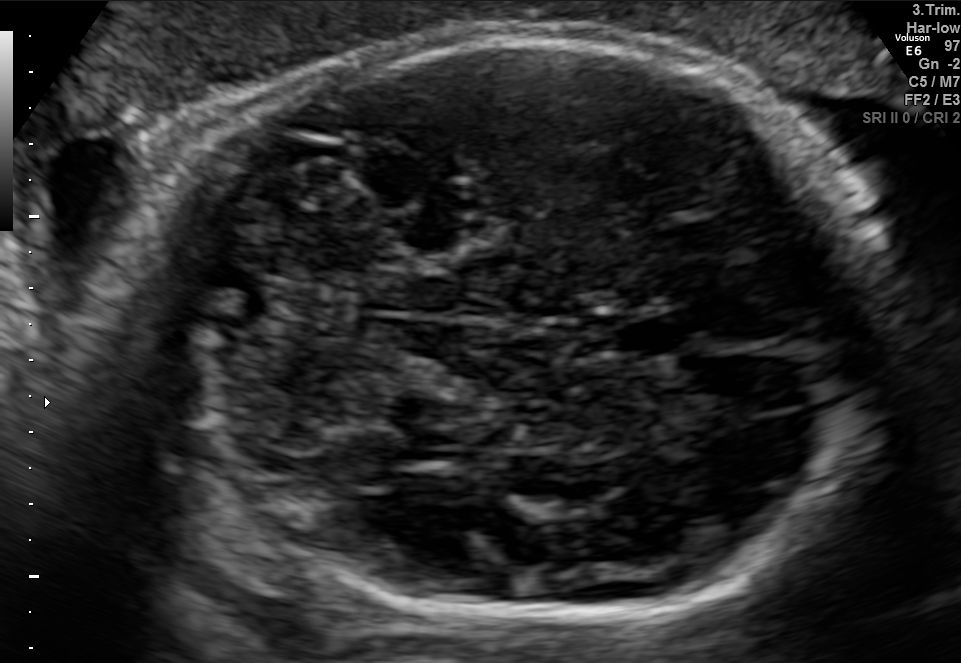
In this fetal brain, trans-cerebellum plane, give bounding boxes for the head outline, cavum septum pellucidum (CSP), and lateral ventricle (LV), where visible.

Head: [124,35,899,626]
CSP: [604,303,701,370]